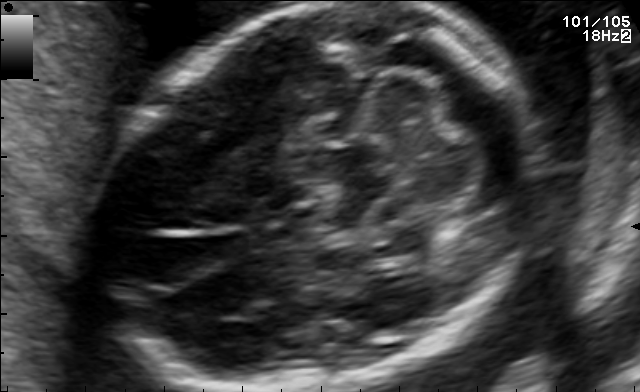
Fetal brain, trans-cerebellum plane. Give [x1,y1,x2,y2] bounding boxes for each visible structure among: fetal head, CSP, LV.

Head: [119,4,521,391]